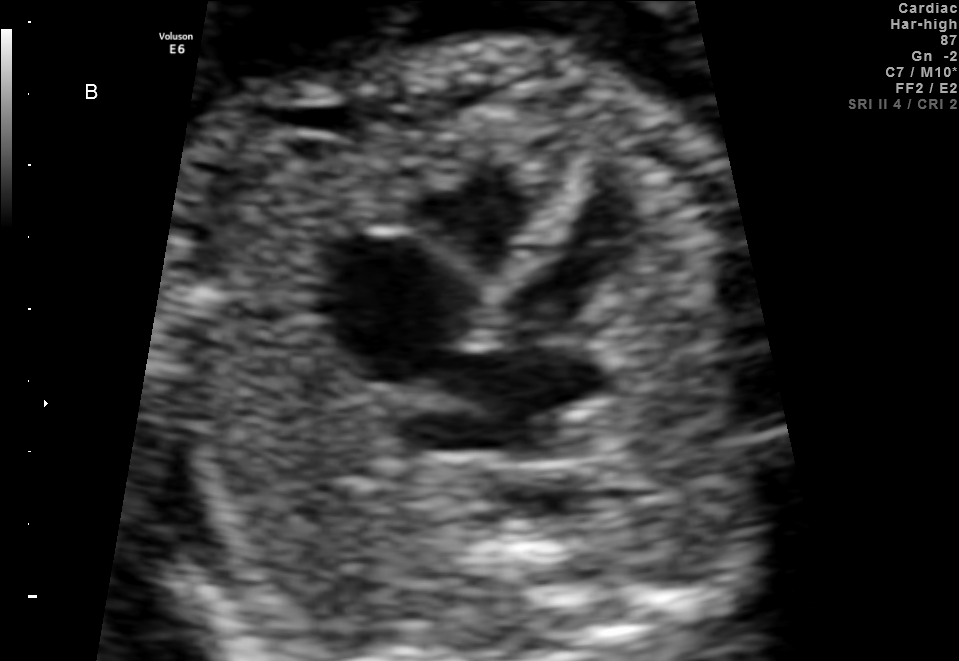
This is a 2D ultrasound frame. Does it show fetal abdomen, fetal brain, fetal femur, fetal thorax, maternal cervix, or other? If it's fetal brain and one of the three standard brain planes (trans-thalamic, trans-cerebellum, trans-ventricular), name which.

Fetal thorax